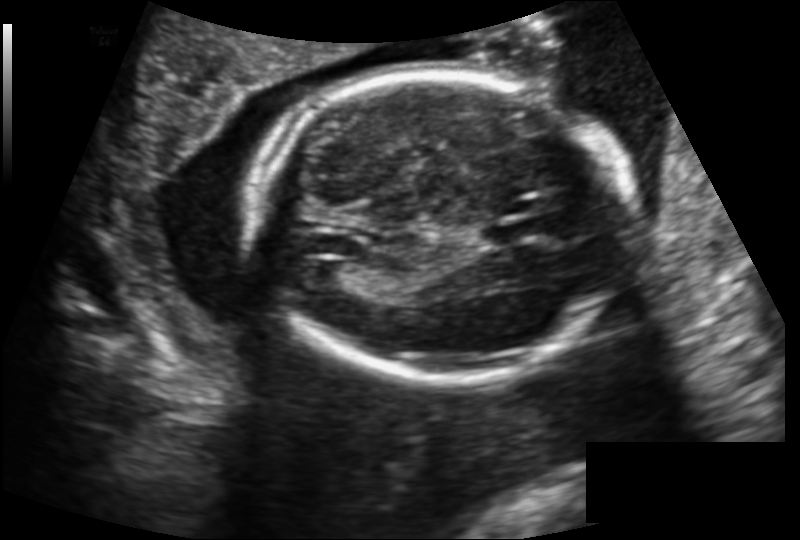
In this fetal head ultrasound, give the bounding box of the fetal head. Image width: 127.5 mm.

[250,70,631,380]